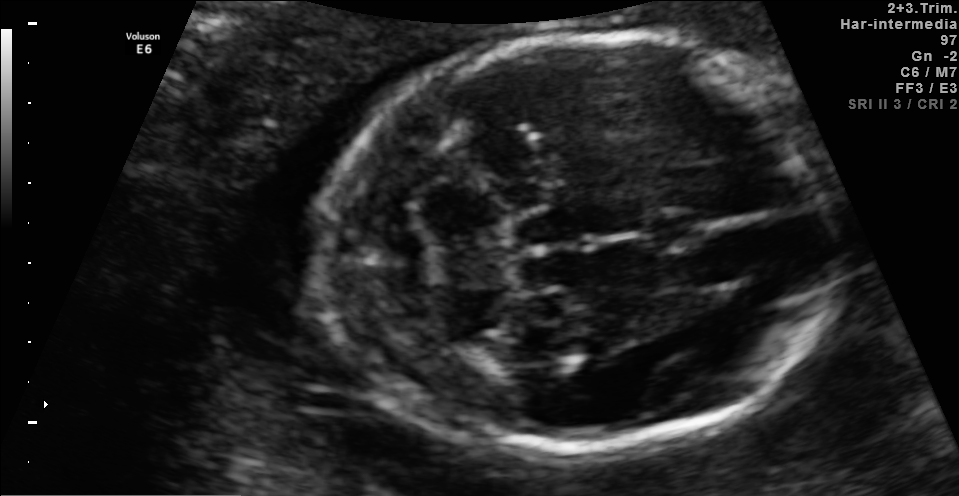
Fetal brain, trans-cerebellum plane. Locate the cavum septum pellucidum.

CSP: [638,208,710,252]